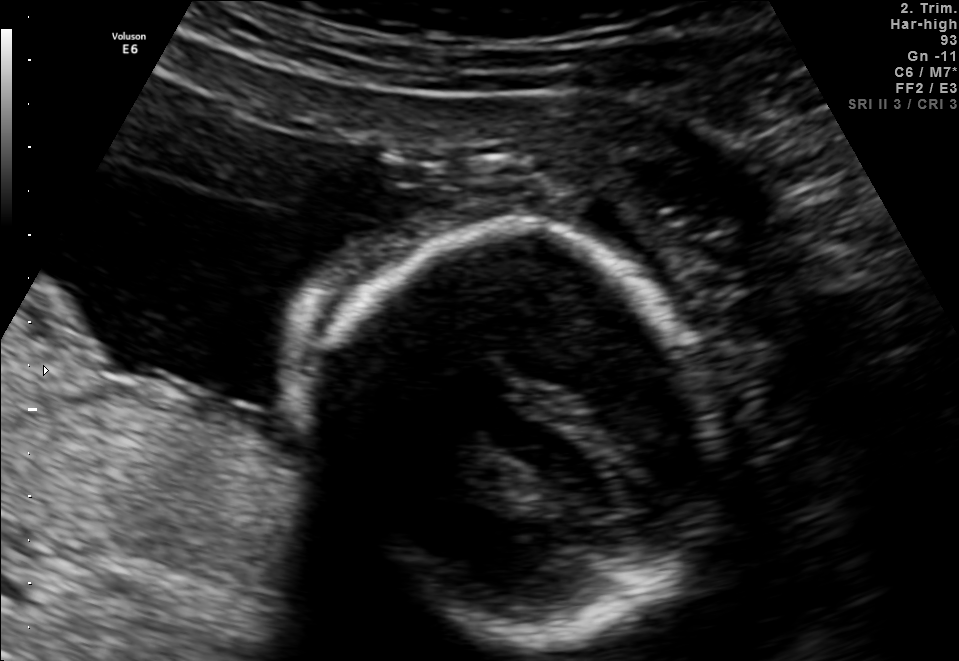
Classify this ultrasound image as one of these — fetal abdomen, fetal brain, fetal femur, fetal thorax, maternal cervix, or other. If it's fetal brain and one of the three standard brain planes (trans-thalamic, trans-cerebellum, trans-ventricular), name which.

Fetal brain